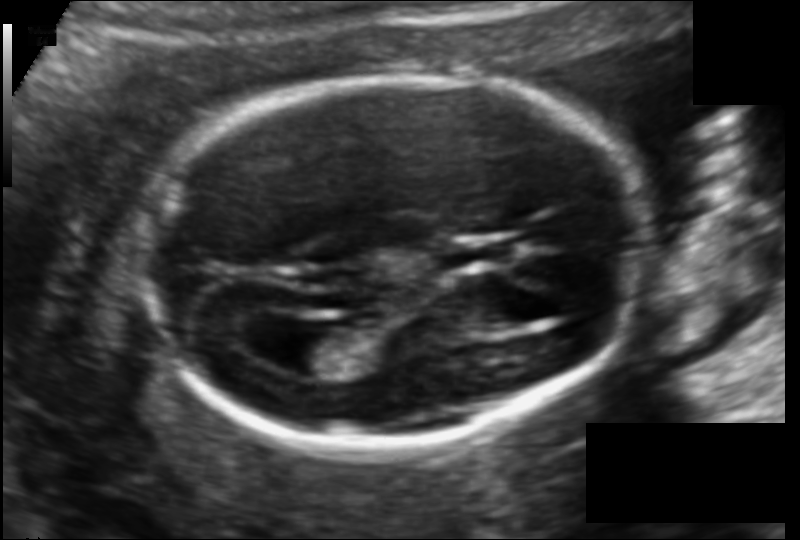
Fetal head ultrasound. Image width: 91.5 mm. Where is the lateral ventricle?

Lateral ventricle bounding box: [257,323,335,379]